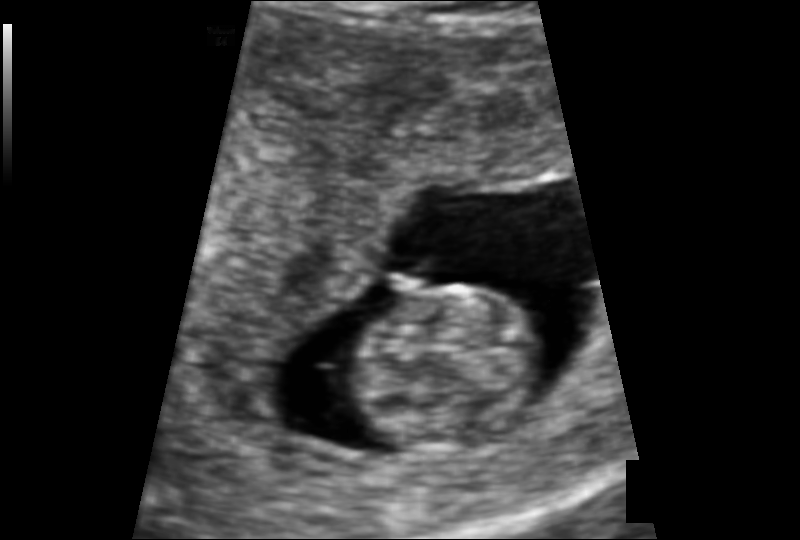
Fetal head ultrasound. Image width: 87.5 mm. Locate the fetal head.

Head: [355,285,546,453]